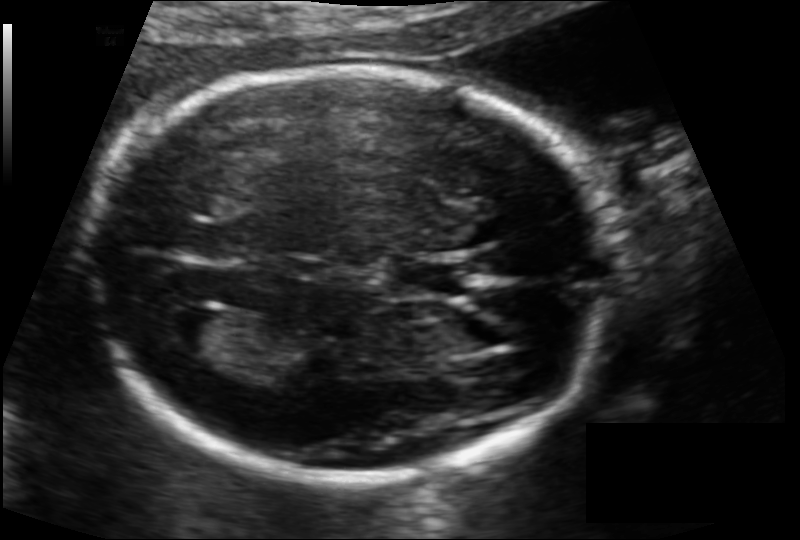
Fetal head ultrasound. Image width: 91.1 mm. Where is the fetal head?

Head bounding box: [98,66,610,479]